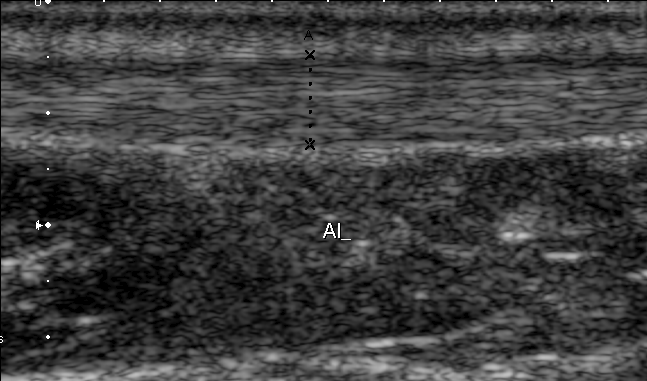
Classify this ultrasound image as one of these — fetal abdomen, fetal brain, fetal femur, fetal thorax, maternal cervix, or other. If it's fetal brain and one of the three standard brain planes (trans-thalamic, trans-cerebellum, trans-ventricular), name which.

Other